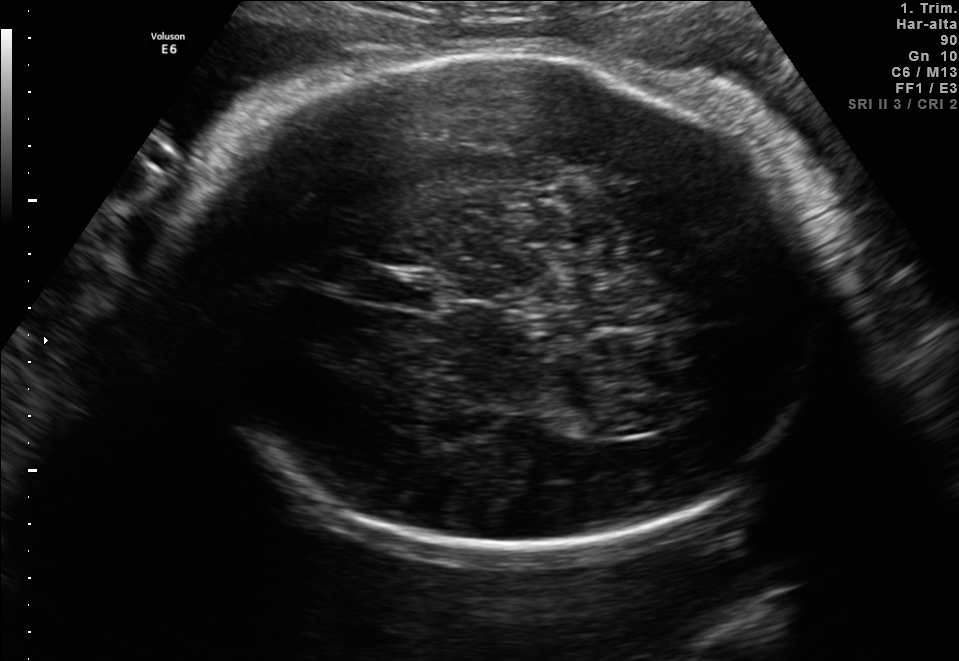
This is a 2D ultrasound frame. Does it show fetal abdomen, fetal brain, fetal femur, fetal thorax, maternal cervix, or other? If it's fetal brain and one of the three standard brain planes (trans-thalamic, trans-cerebellum, trans-ventricular), name which.

Fetal brain (trans-thalamic plane)